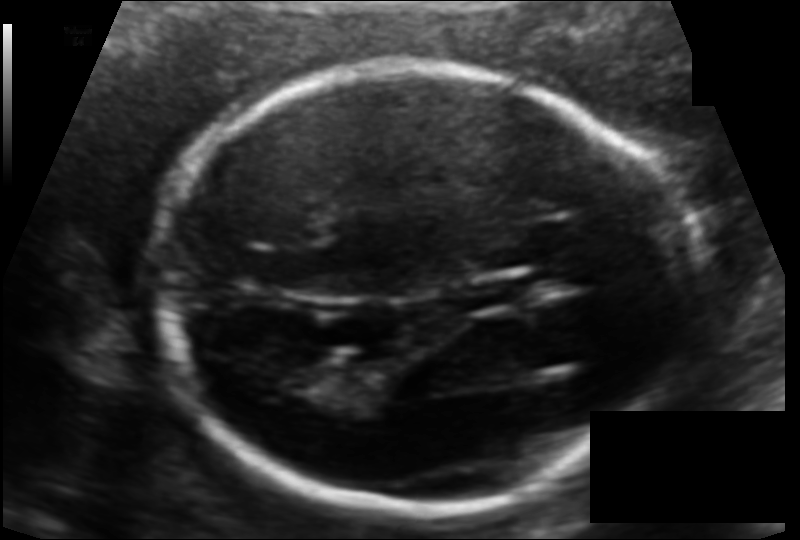
What is the fetal head circumference? Image width is 85.9 mm.

170.3 mm